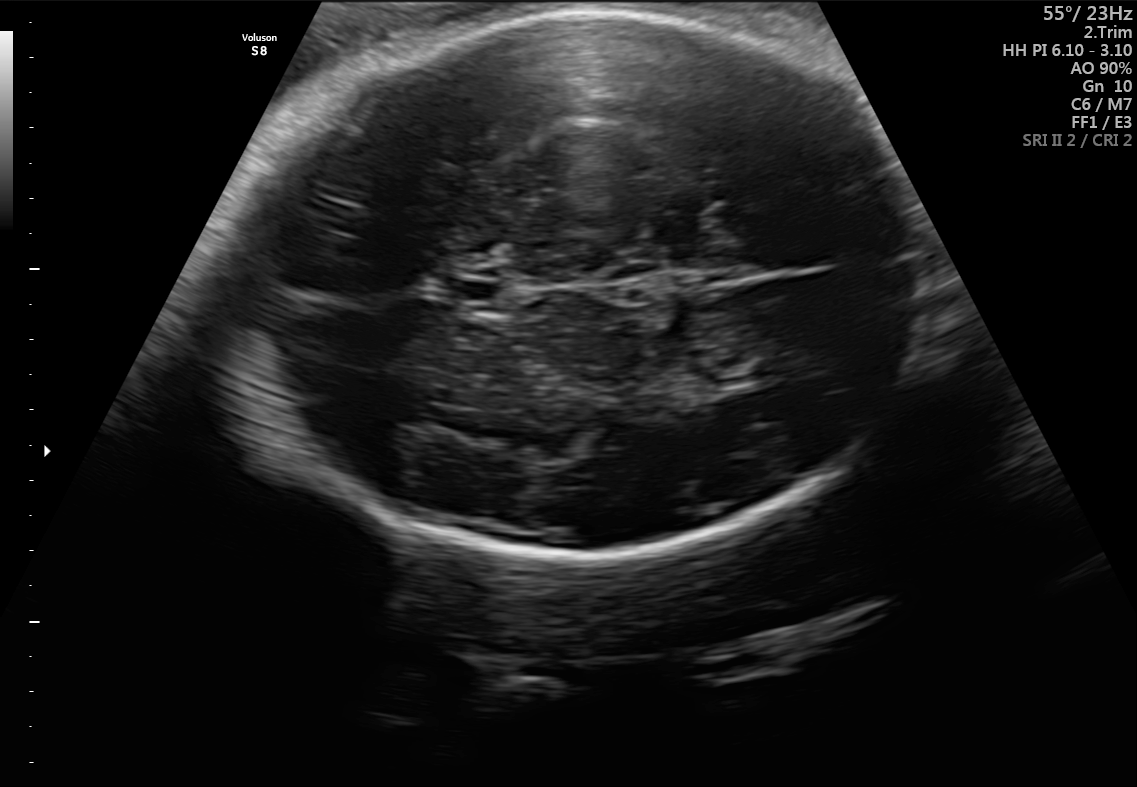
Fetal brain, trans-thalamic plane. Where is the cavum septum pellucidum?

CSP bounding box: [446,278,501,302]